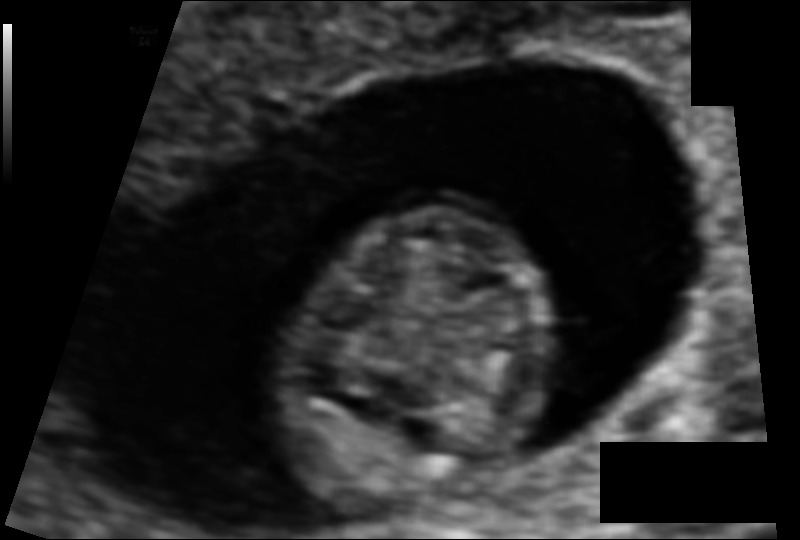
What is the fetal head circumference? Image width is 58.4 mm.

67.1 mm